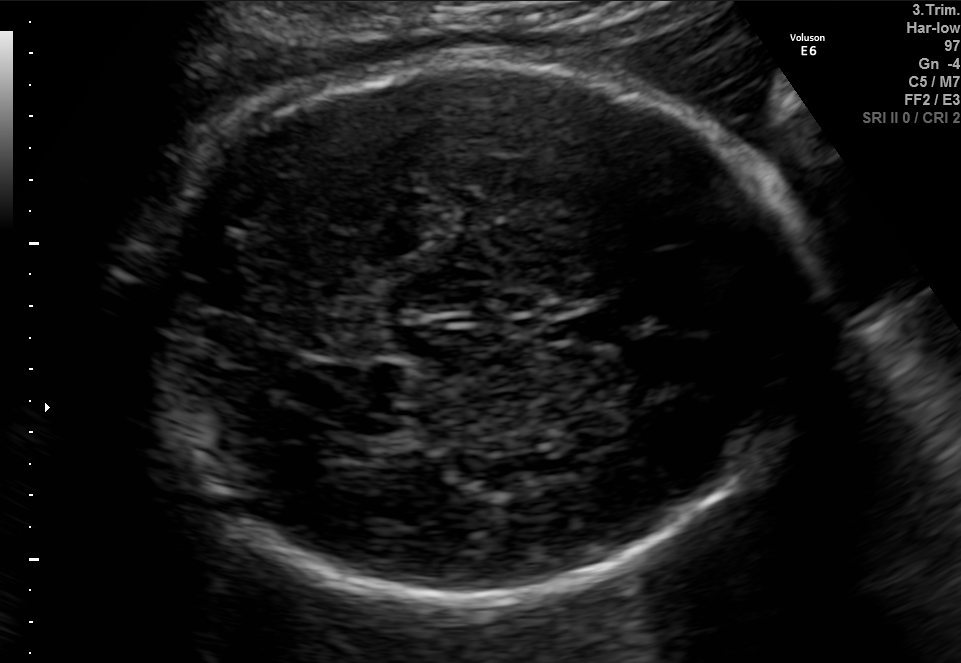
In this fetal brain, trans-thalamic plane, give the bounding box of the fetal head.

[133,59,812,606]